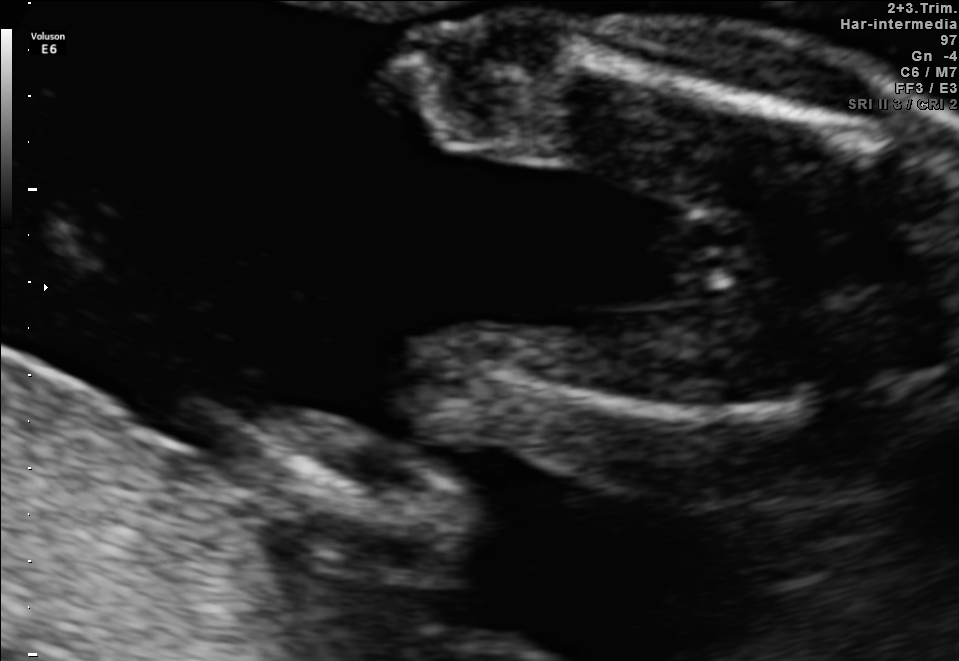
Which standard ultrasound plane is shown: fetal abdomen, fetal brain, fetal femur, fetal thorax, maternal cervix, or other? If it's fetal brain and one of the three standard brain planes (trans-thalamic, trans-cerebellum, trans-ventricular), name which.

Fetal femur